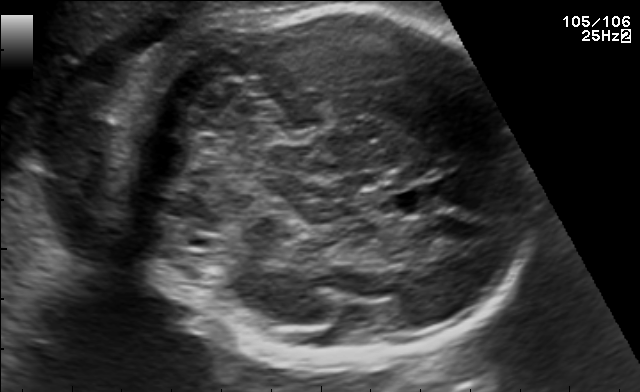
Identify the standard plane in this ultrasound image: fetal abdomen, fetal brain, fetal femur, fetal thorax, maternal cervix, or other. If it's fetal brain and one of the three standard brain planes (trans-thalamic, trans-cerebellum, trans-ventricular), name which.

Fetal brain (trans-cerebellum plane)